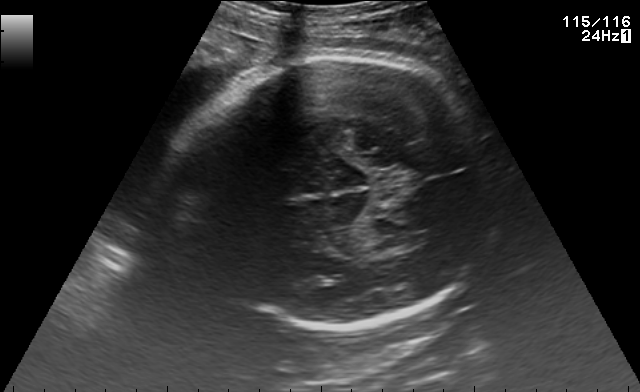
In this fetal brain, trans-thalamic plane, give the bounding box of the fetal head.

[163,56,501,330]